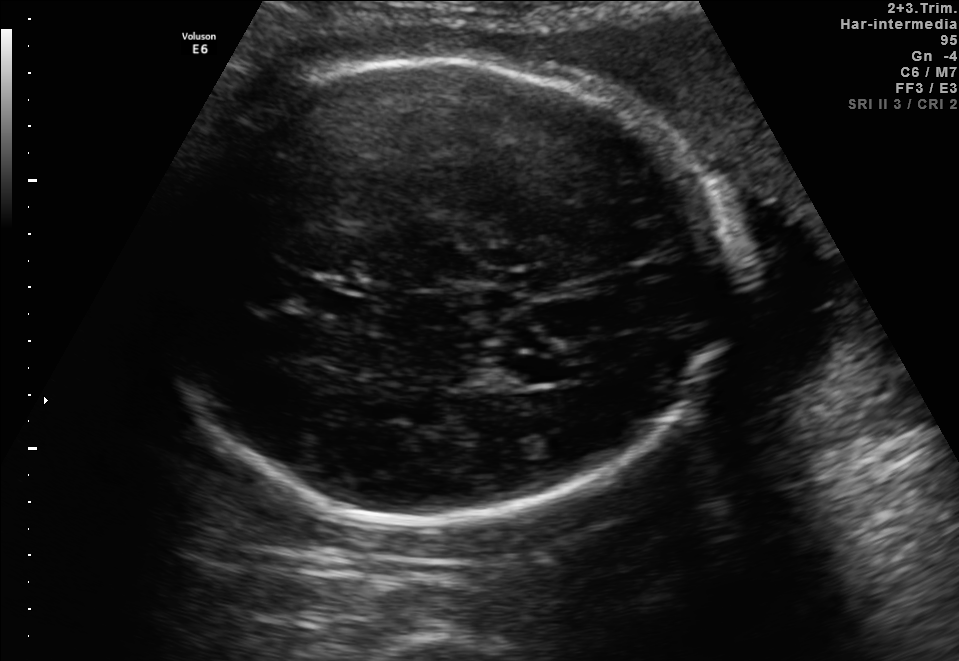
Fetal brain, trans-thalamic plane. Where is the cavum septum pellucidum?

CSP bounding box: [306,278,368,317]